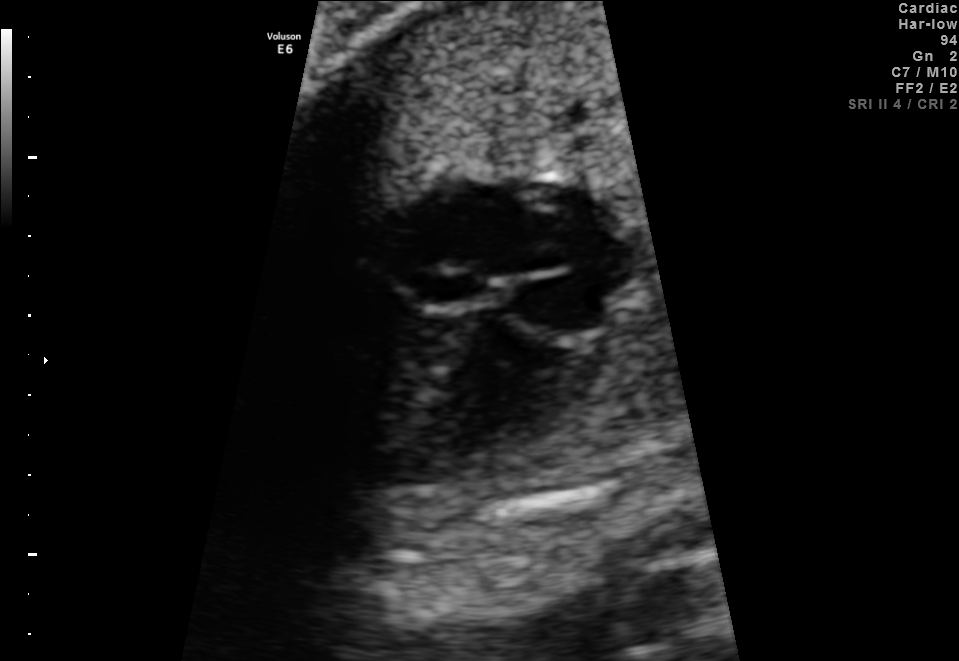
Classify this ultrasound image as one of these — fetal abdomen, fetal brain, fetal femur, fetal thorax, maternal cervix, or other. If it's fetal brain and one of the three standard brain planes (trans-thalamic, trans-cerebellum, trans-ventricular), name which.

Fetal thorax